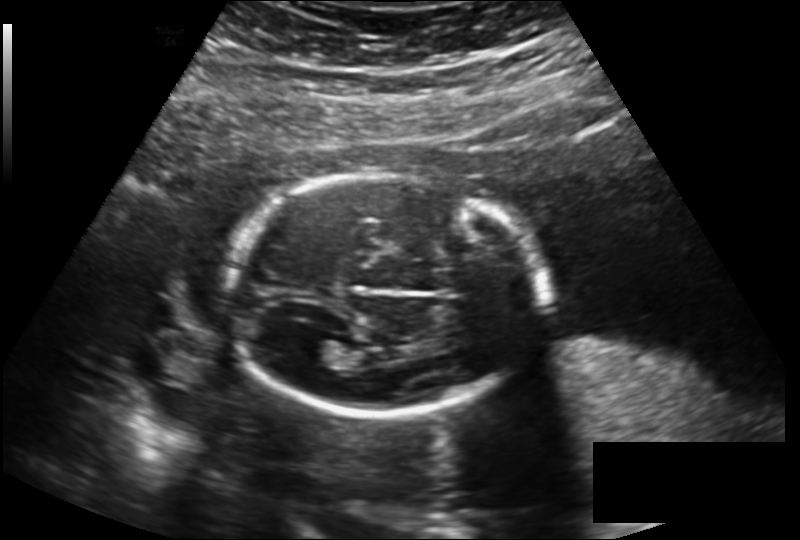
Estimate the fetal head circumference from this 2D ultrasound. Image width: 150.8 mm.

Head circumference: 173.3 mm.